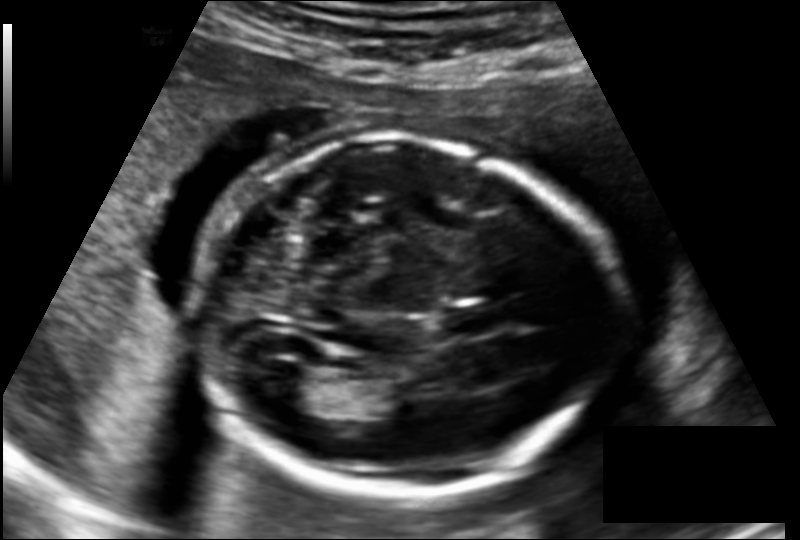
Fetal head ultrasound. Image width: 115.9 mm. Locate the lateral ventricle.

Lateral ventricle: [257,359,321,410]